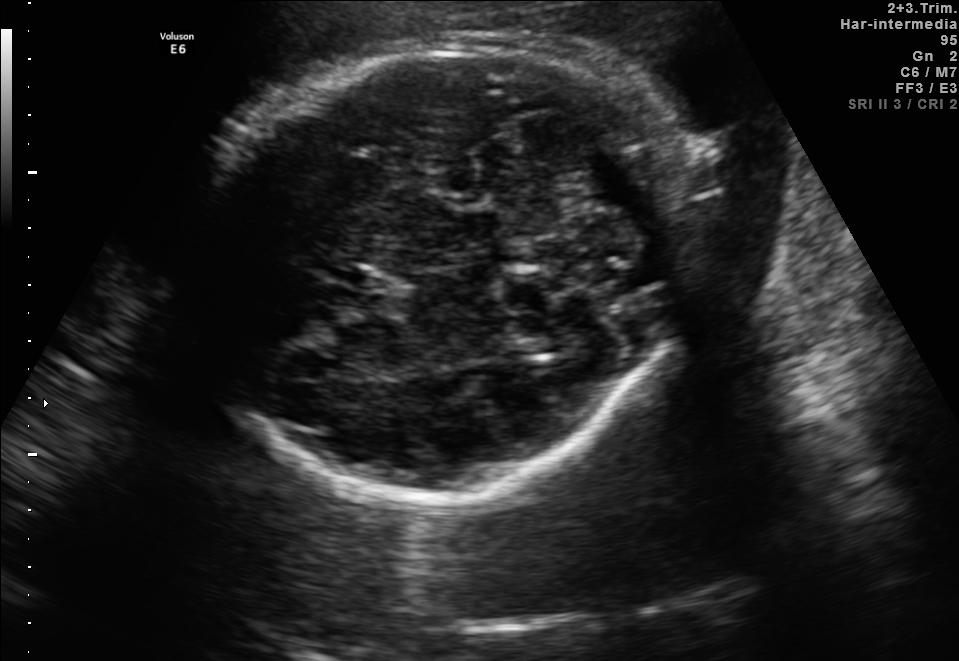
Fetal brain, trans-cerebellum plane. Where is the fetal head?

Head bounding box: [193,41,690,496]